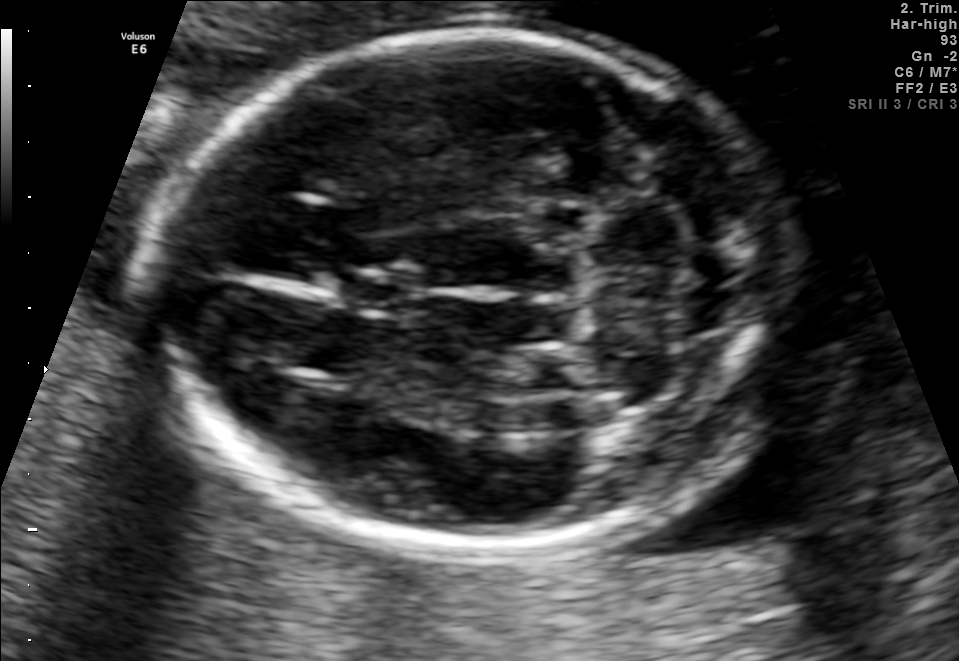
Fetal brain, trans-cerebellum plane. Where is the cavum septum pellucidum?

CSP bounding box: [337,267,423,317]